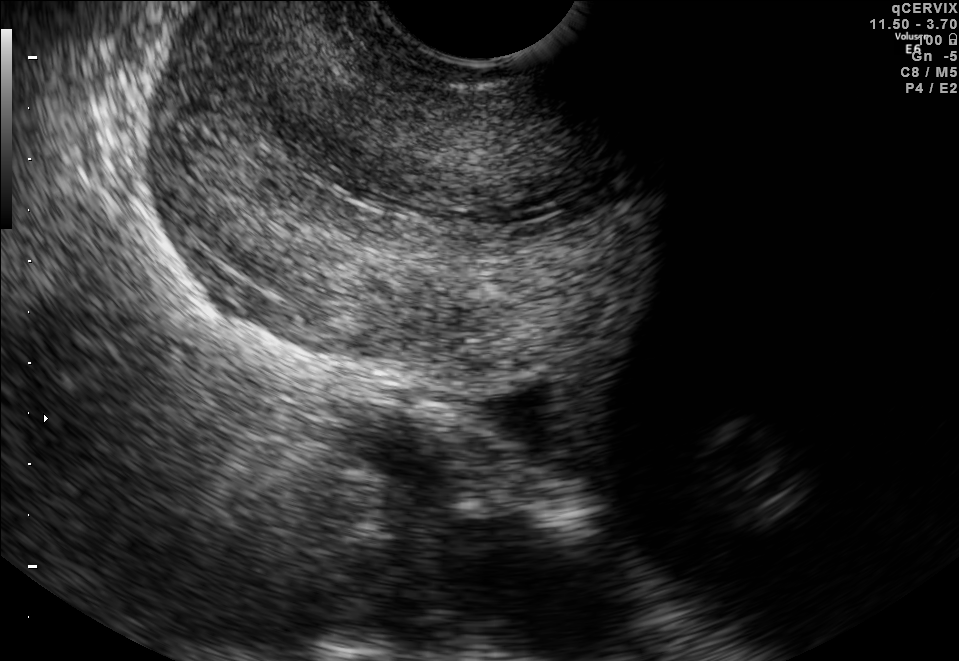
Identify the standard plane in this ultrasound image: fetal abdomen, fetal brain, fetal femur, fetal thorax, maternal cervix, or other. If it's fetal brain and one of the three standard brain planes (trans-thalamic, trans-cerebellum, trans-ventricular), name which.

Maternal cervix